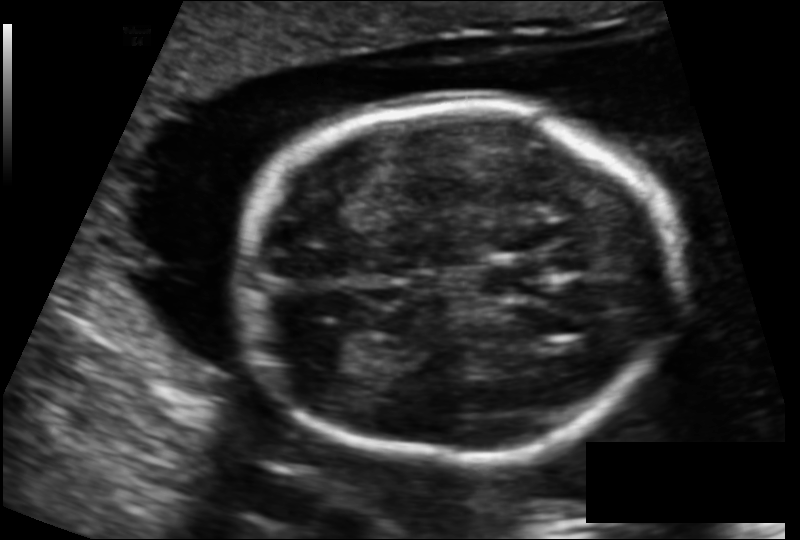
From this fetal ultrasound, estimate the head circumference (image width 104.4 mm).

Head circumference: 166.7 mm.